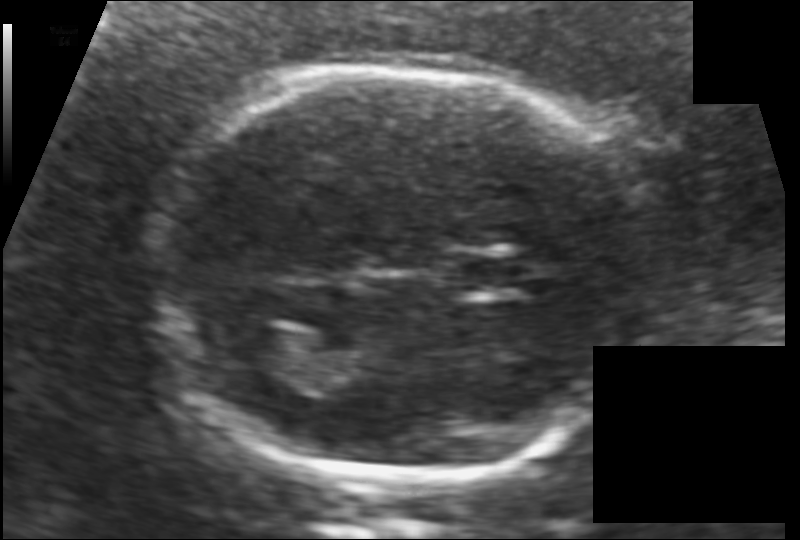
In this fetal head ultrasound, give the bounding box of the lateral ventricle. Image width: 94.0 mm.

[220,315,300,376]